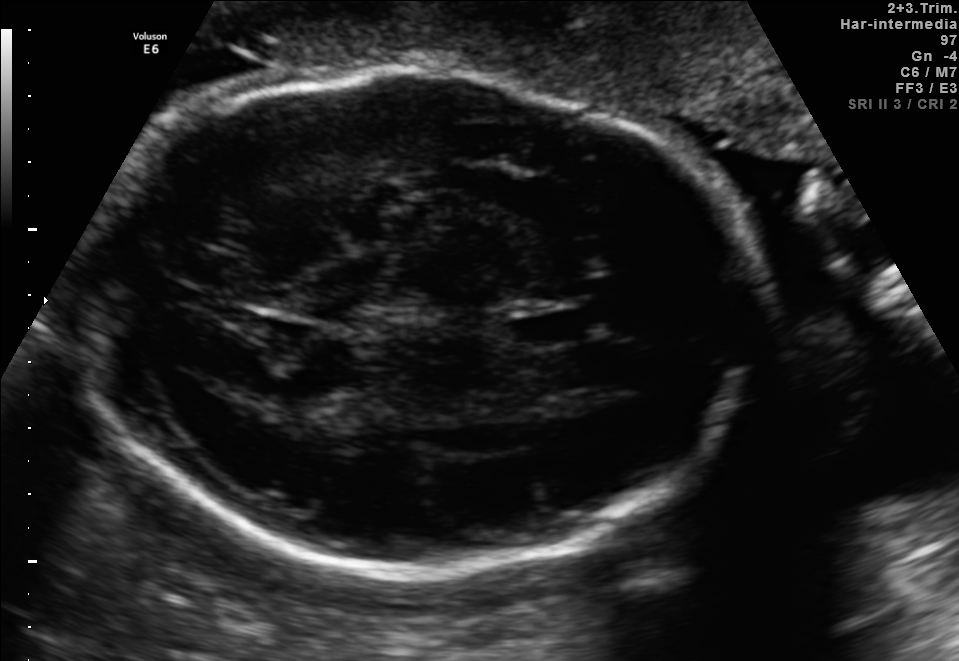
Fetal brain, trans-thalamic plane. Locate the fetal head.

Head: [76,70,755,575]